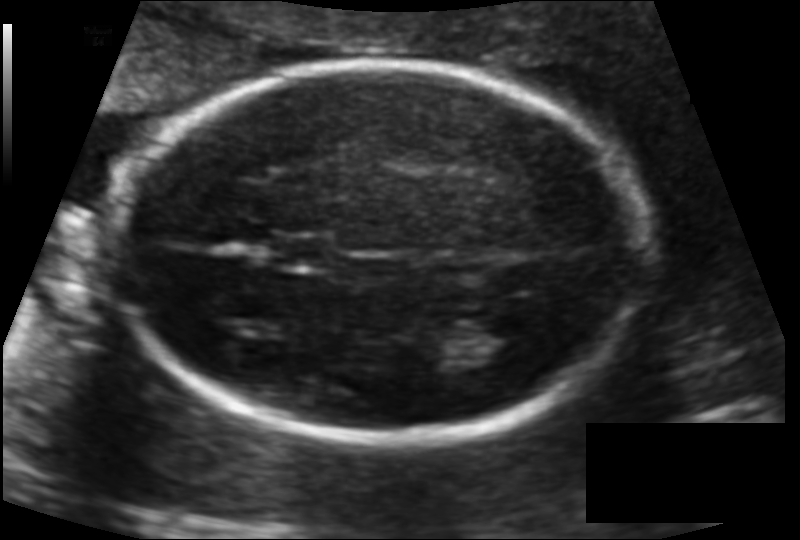
Fetal head ultrasound. Image width: 91.7 mm. Locate the lateral ventricle.

Lateral ventricle: [458,315,538,371]